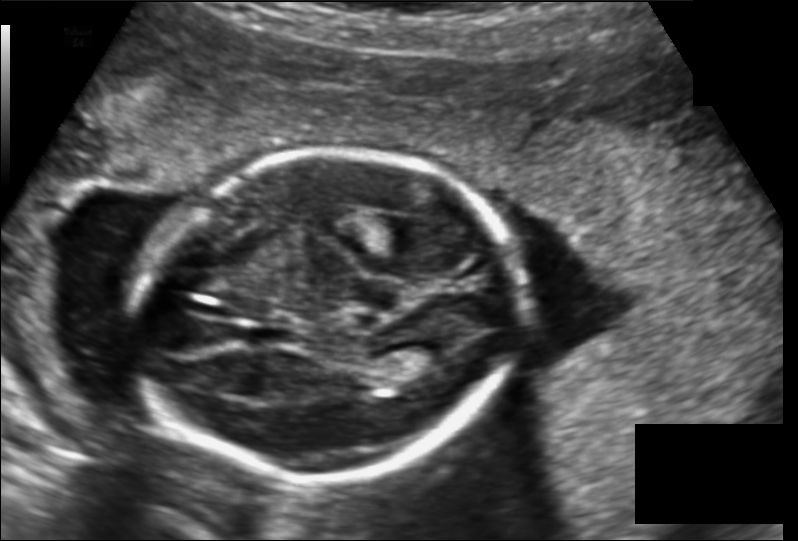
Fetal head ultrasound. Image width: 118.8 mm. Give [x1,y1,x2,y2] bounding boxes for each visible structure among: fetal head, CSP, LV.

Head: [134,151,524,480]
CSP: [250,324,294,346]
Lateral ventricle: [398,331,462,377]